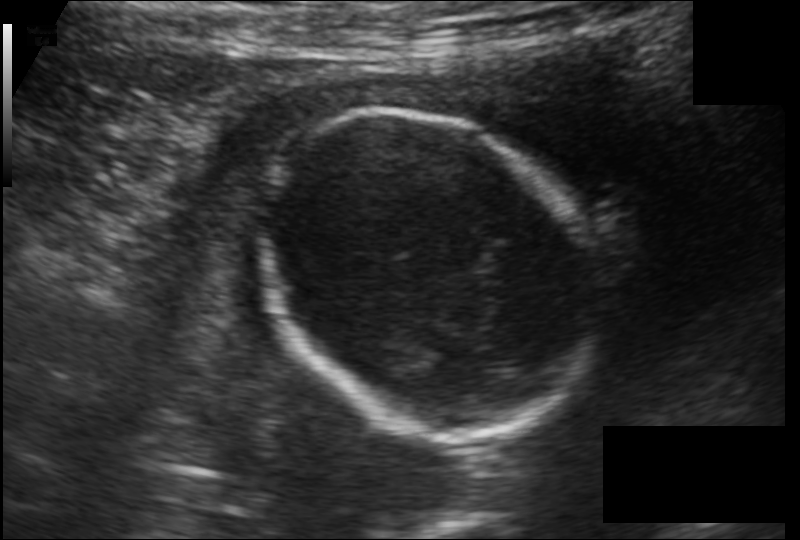
Fetal head ultrasound. Image width: 116.2 mm. Locate the fetal head.

Head: [254,113,601,431]